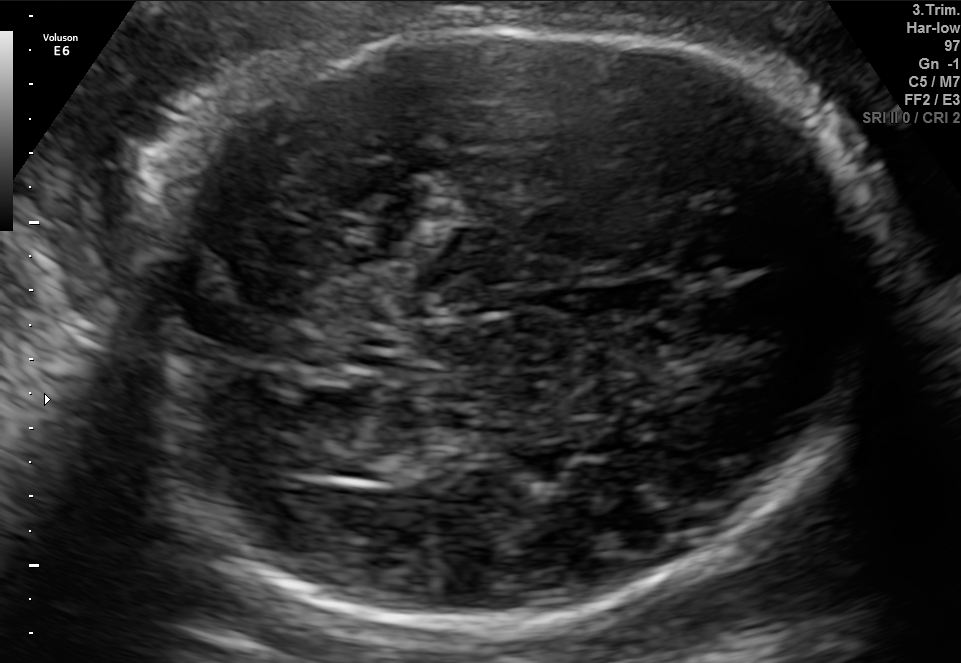
Fetal brain, trans-thalamic plane. Locate the fetal head.

Head: [146,24,879,631]